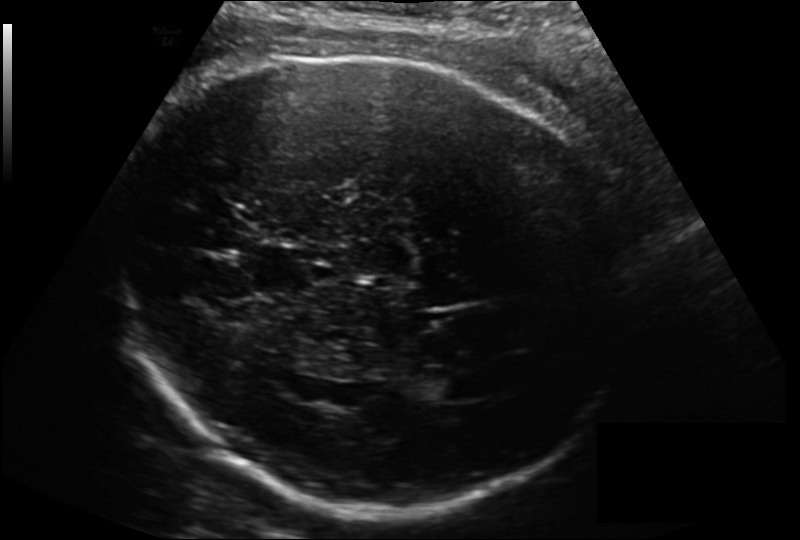
From this fetal ultrasound, estimate the head circumference (image width 159.6 mm).

Head circumference: 307.0 mm.